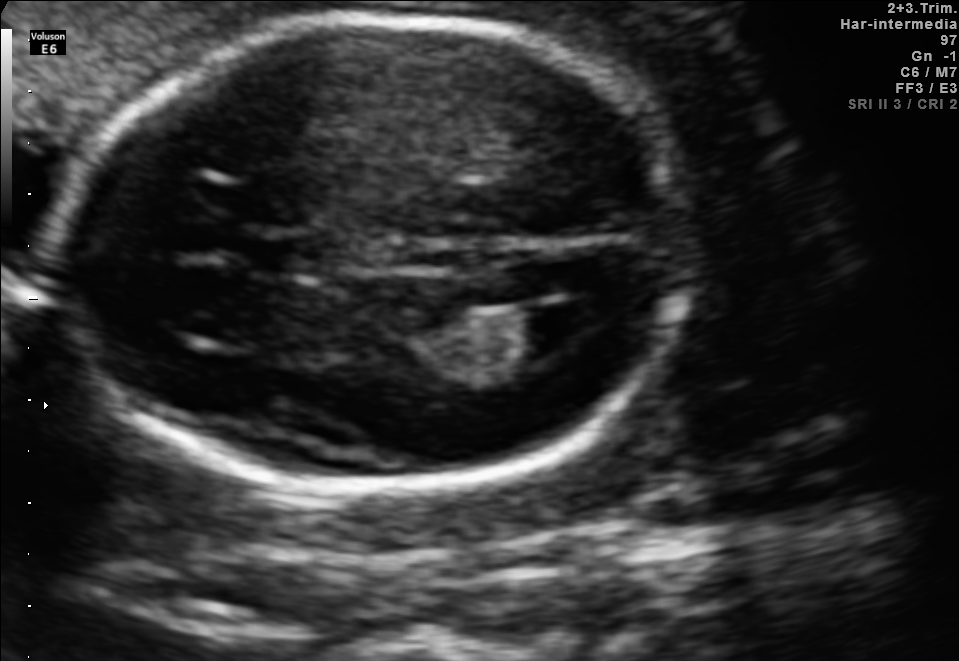
Which standard ultrasound plane is shown: fetal abdomen, fetal brain, fetal femur, fetal thorax, maternal cervix, or other? If it's fetal brain and one of the three standard brain planes (trans-thalamic, trans-cerebellum, trans-ventricular), name which.

Fetal brain (trans-ventricular plane)